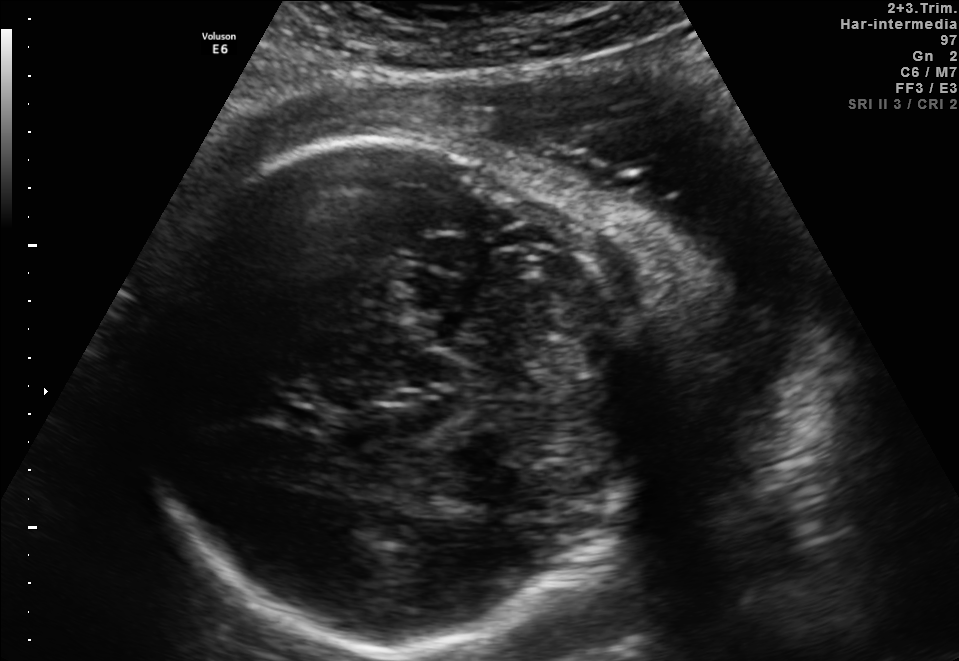
Fetal brain, trans-thalamic plane. Locate the fetal head.

Head: [130,134,645,651]